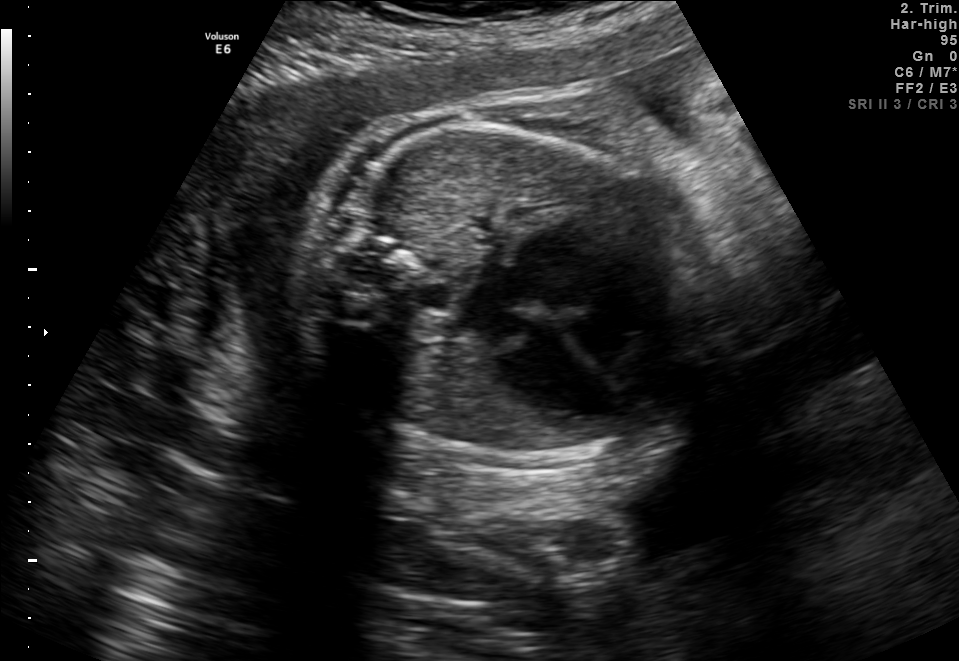
Classify this ultrasound image as one of these — fetal abdomen, fetal brain, fetal femur, fetal thorax, maternal cervix, or other. If it's fetal brain and one of the three standard brain planes (trans-thalamic, trans-cerebellum, trans-ventricular), name which.

Fetal thorax